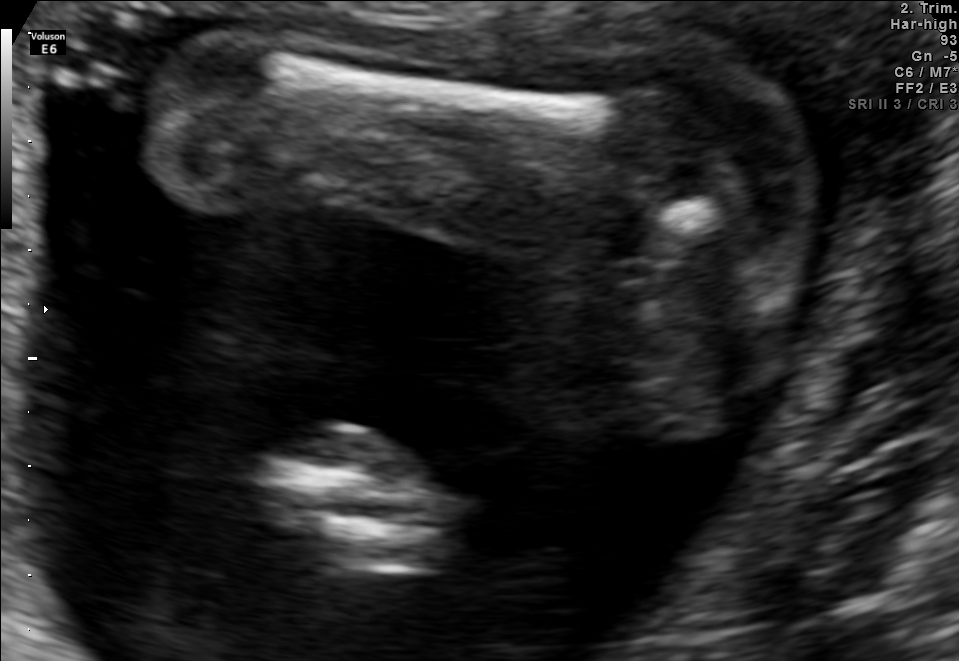
Identify the standard plane in this ultrasound image: fetal abdomen, fetal brain, fetal femur, fetal thorax, maternal cervix, or other. If it's fetal brain and one of the three standard brain planes (trans-thalamic, trans-cerebellum, trans-ventricular), name which.

Fetal femur